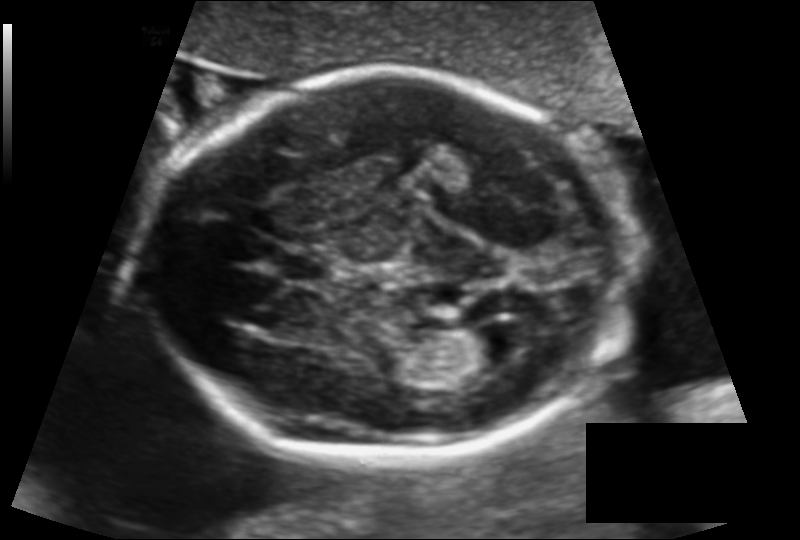
Fetal head ultrasound. Image width: 103.5 mm. Locate the cavum septum pellucidum.

CSP: [278,248,338,283]